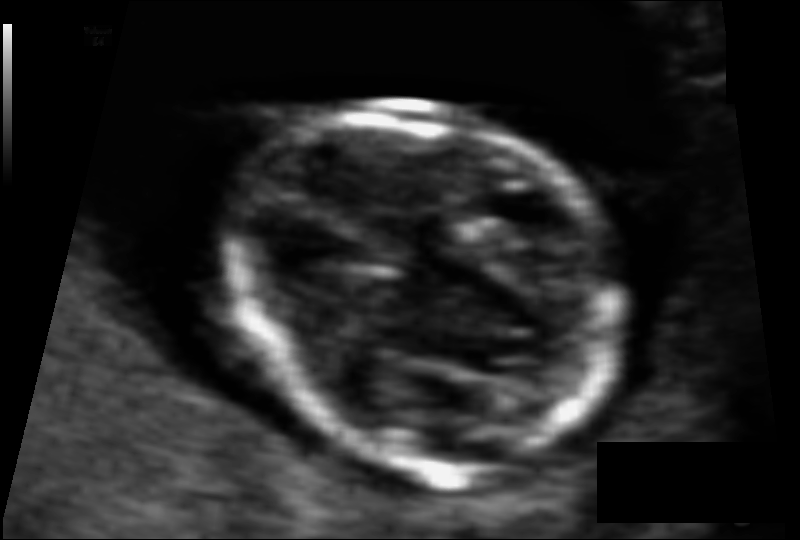
Estimate the fetal head circumference from this 2D ultrasound. Image width: 50.5 mm.

Head circumference: 75.2 mm.